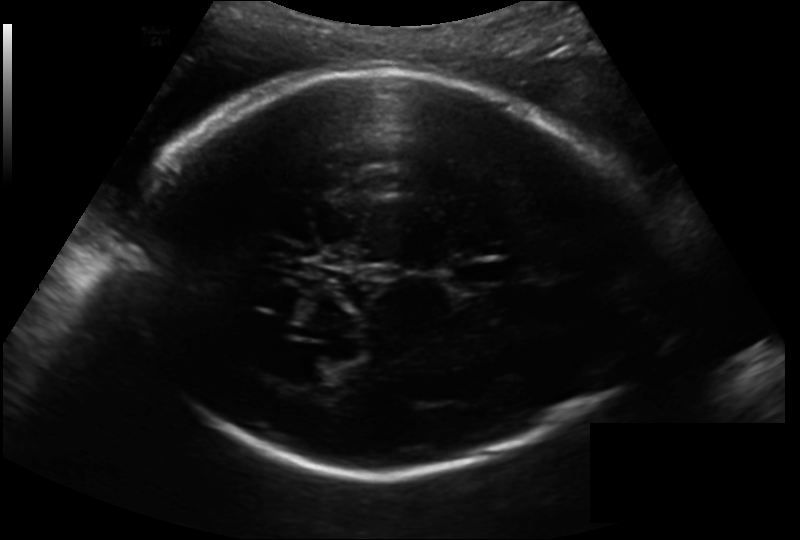
Estimate the fetal head circumference from this 2D ultrasound.

Head circumference: 280.6 mm (image width 154.5 mm).